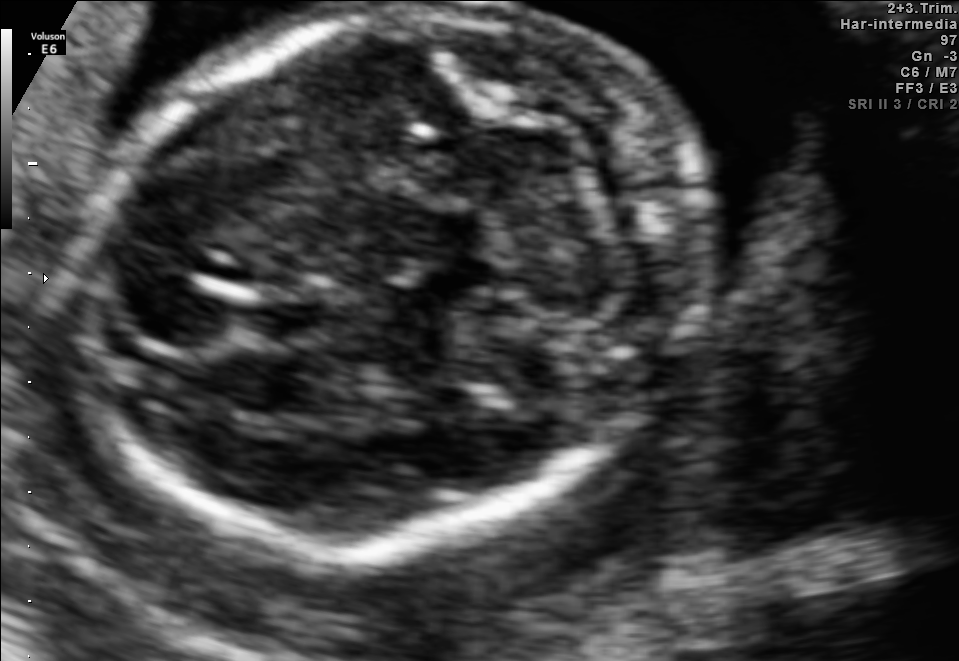
Fetal brain, trans-cerebellum plane. Locate the fetal head.

Head: [83,6,700,543]